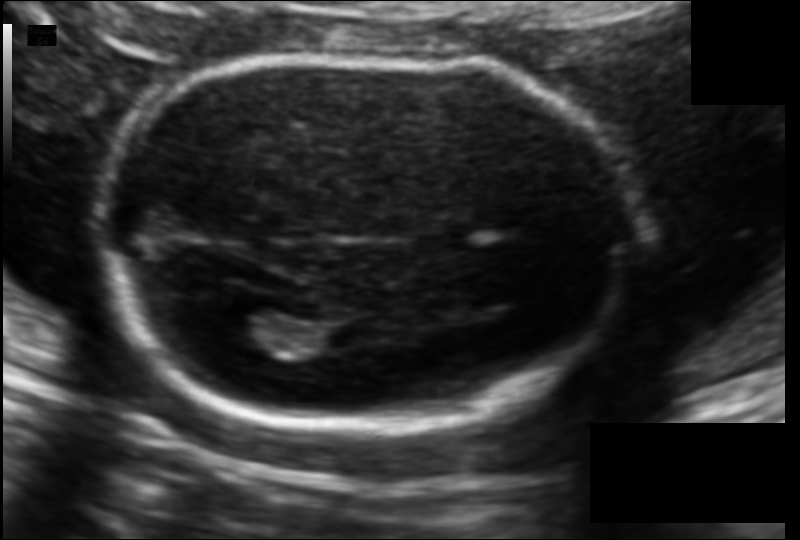
In this fetal head ultrasound, give bounding boxes for the head outline, cavum septum pellucidum (CSP), and lateral ventricle (LV), where visible. Image width: 90.5 mm.

Head: [95,57,642,429]
Lateral ventricle: [210,299,294,359]